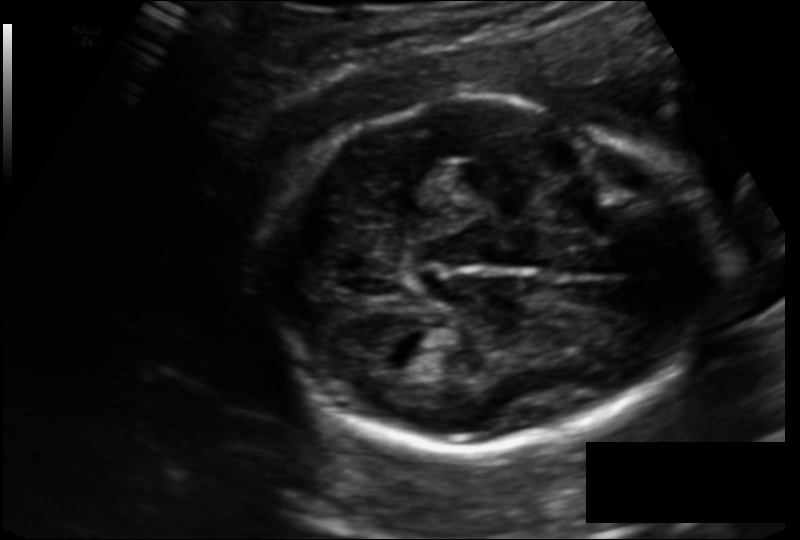
Fetal head ultrasound. Image width: 107.7 mm. Locate the fetal head and, if visible, the cavum septum pellucidum (CSP) and lateral ventricle (LV). Give bounding boxes as [x1,y1,x2,y2].

Head: [259,97,711,454]